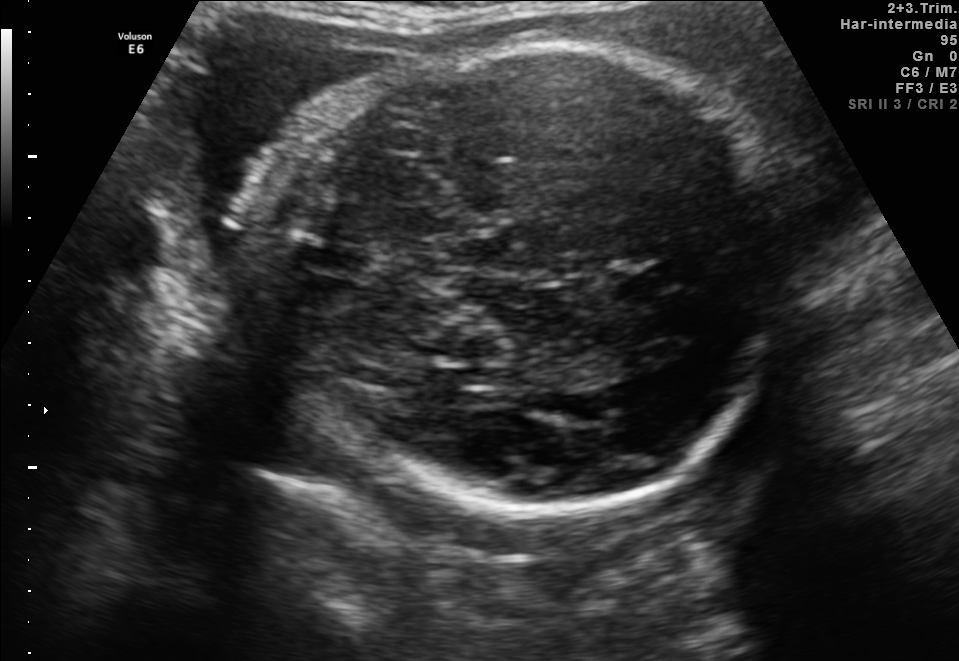
Fetal brain, trans-thalamic plane. Locate the lateral ventricle.

Lateral ventricle: [457,368,505,384]